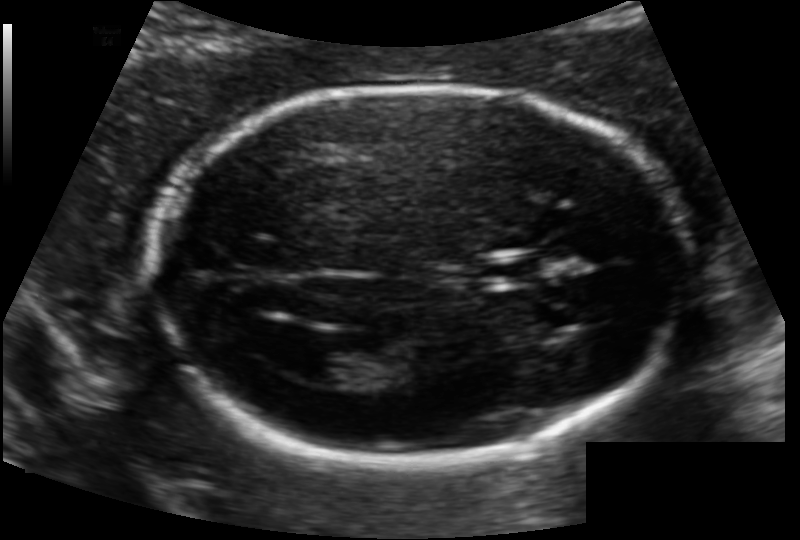
Fetal head ultrasound. Image width: 94.1 mm. Where is the lateral ventricle?

Lateral ventricle bounding box: [294,345,364,387]